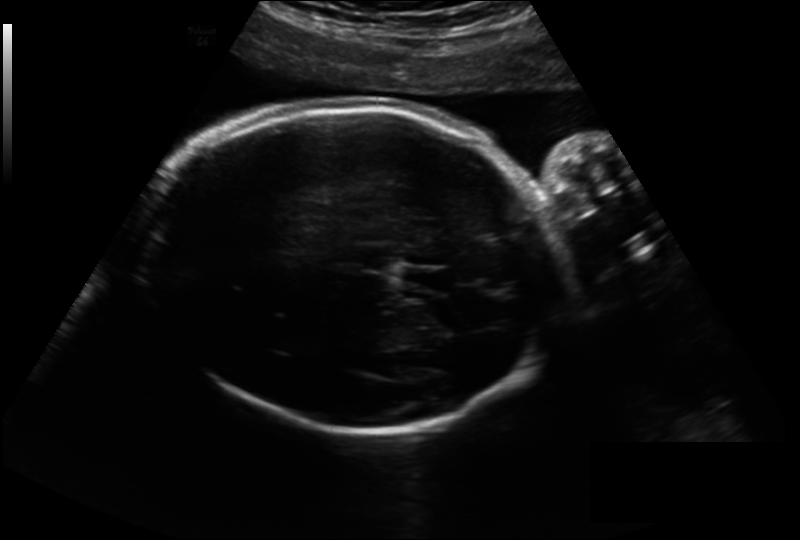
Estimate the fetal head circumference from this 2D ultrasound. Image width: 194.6 mm.

Head circumference: 296.8 mm.